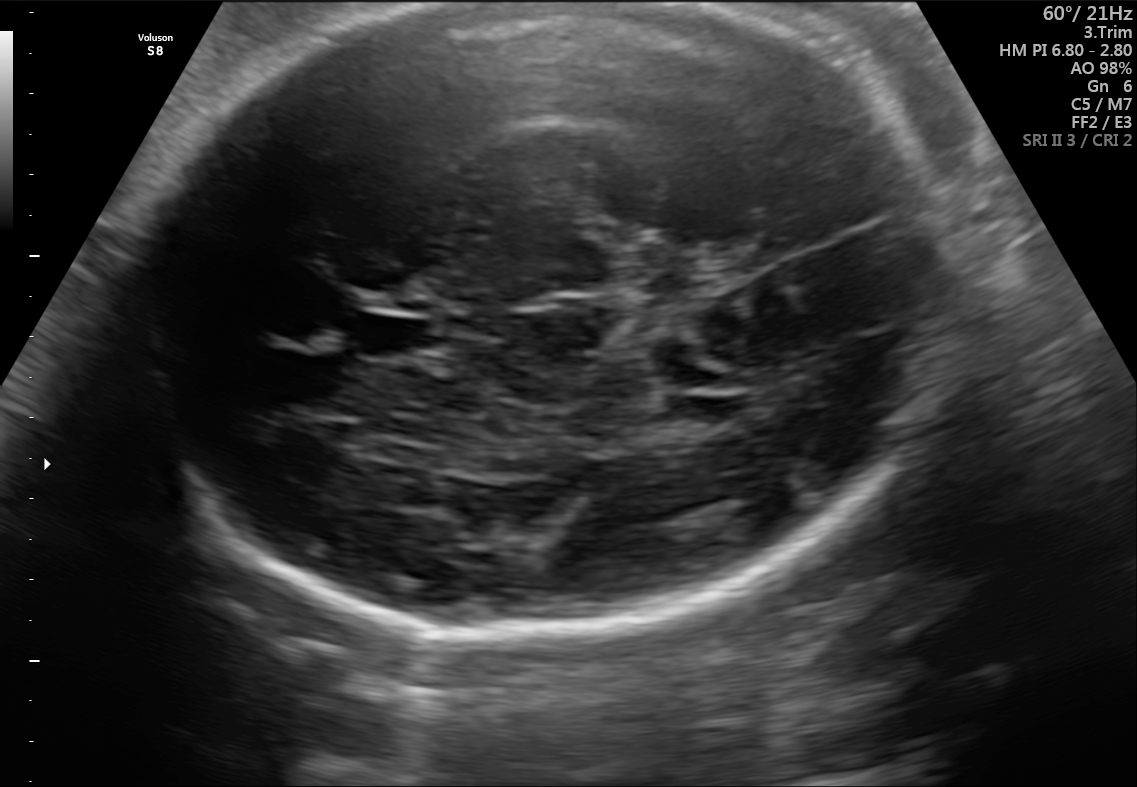
In this fetal brain, trans-thalamic plane, give the bounding box of the cavum septum pellucidum.

[357,314,432,360]